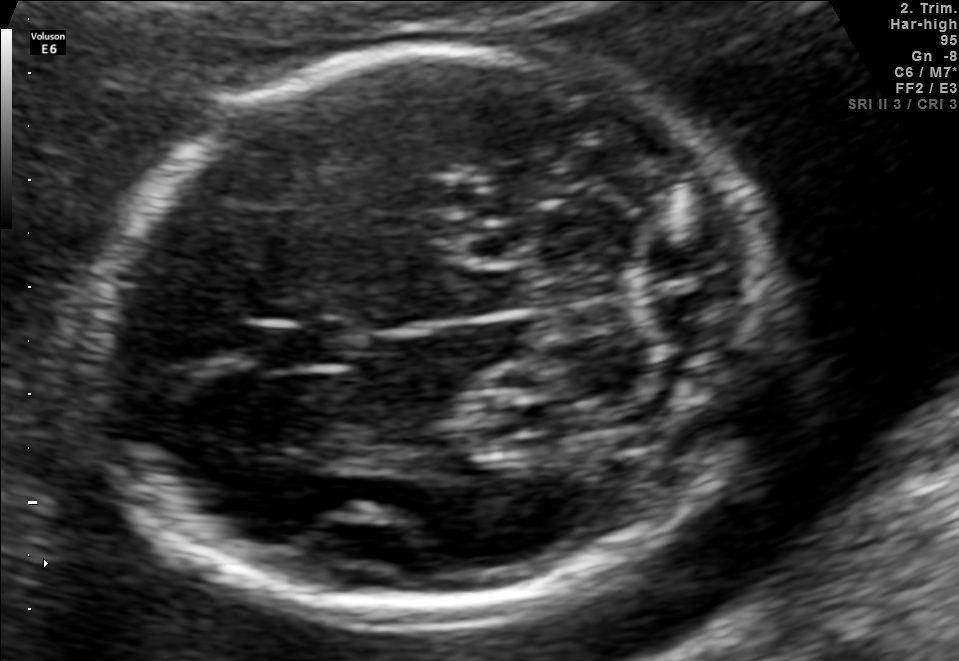
Fetal brain, trans-cerebellum plane. Locate the fetal head.

Head: [94,45,765,618]